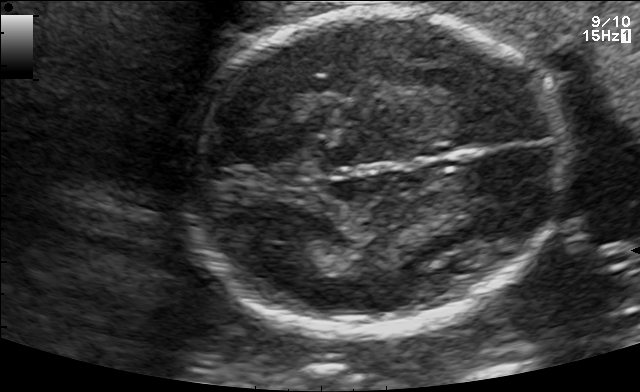
In this fetal brain, trans-thalamic plane, give bounding boxes for the head outline, cavum septum pellucidum (CSP), and lateral ventricle (LV), where visible.

Head: [181,10,570,330]